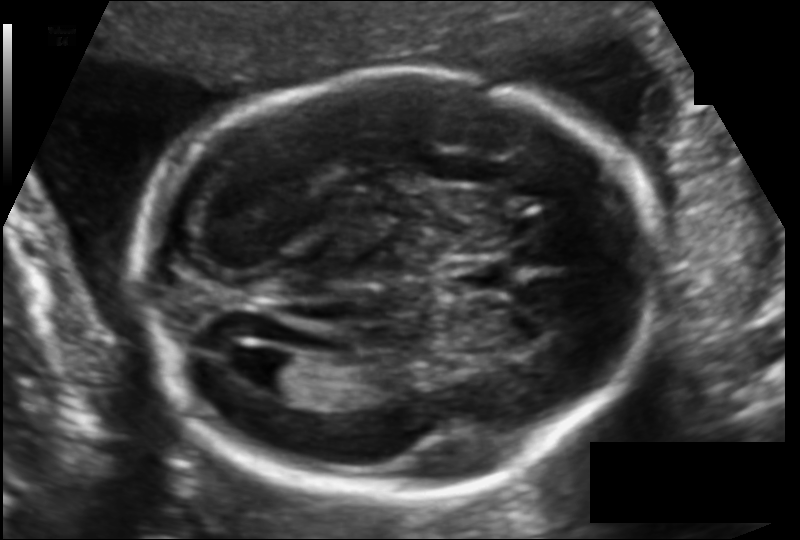
Fetal head ultrasound. Image width: 97.1 mm. Locate the cavum septum pellucidum.

CSP: [450,258,508,292]